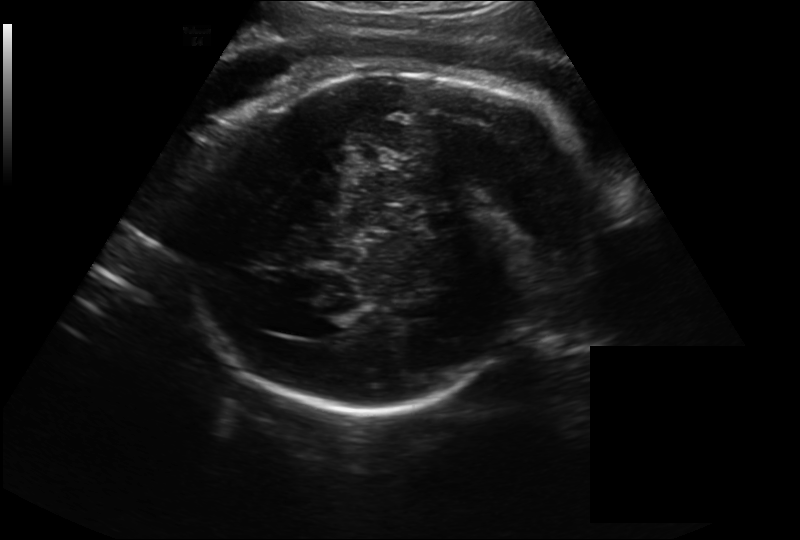
Fetal head ultrasound. Image width: 209.3 mm. Locate the fetal head and, if visible, the cavum septum pellucidum (CSP) and lateral ventricle (LV). Give bounding boxes as [x1,y1,x2,y2].

Head: [194,65,585,408]
Lateral ventricle: [300,314,346,339]